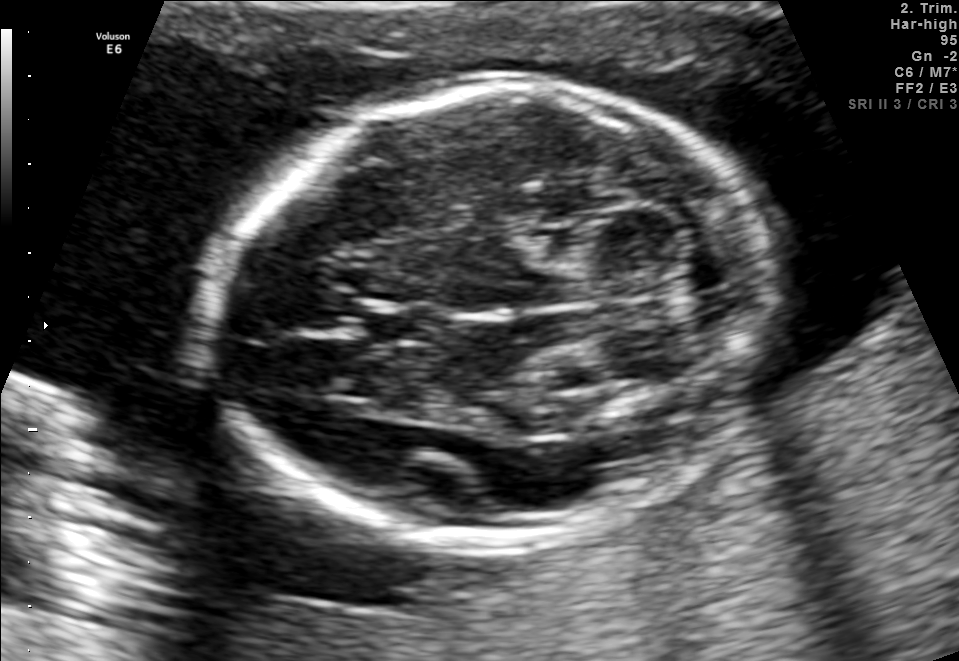
Fetal brain, trans-cerebellum plane. Locate the fetal head and, if visible, the cavum septum pellucidum (CSP) and lateral ventricle (LV). Give bounding boxes as [x1,y1,x2,y2].

Head: [205,87,764,540]
CSP: [356,303,437,345]